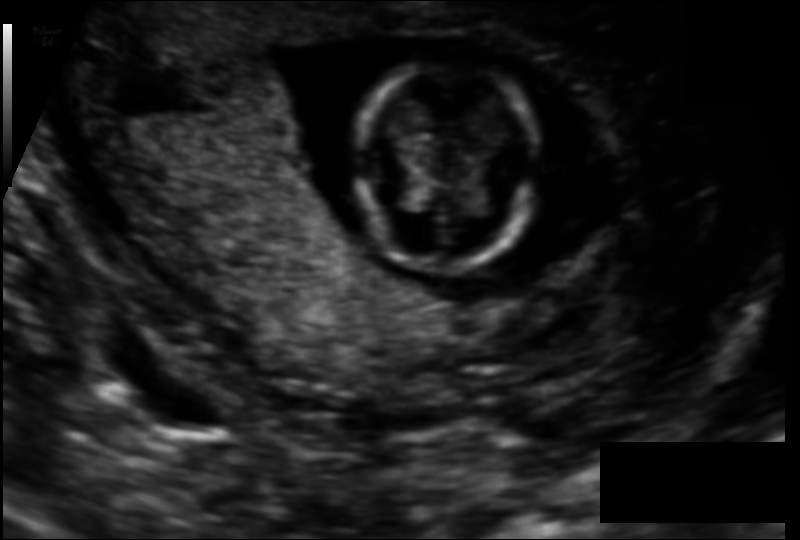
What is the fetal head circumference? Image width is 88.1 mm.

69.7 mm